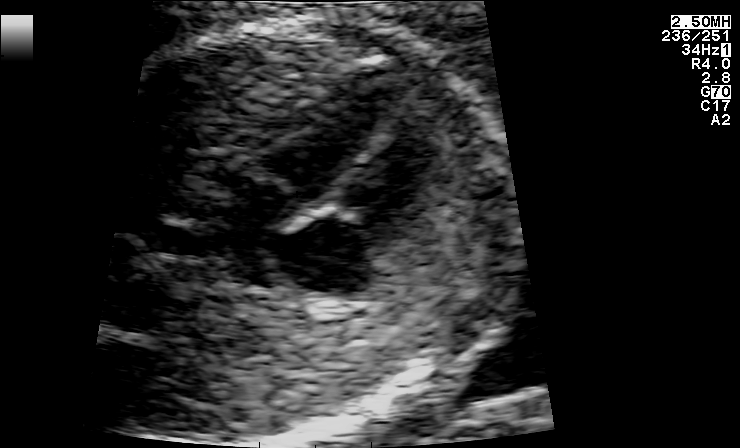
Classify this ultrasound image as one of these — fetal abdomen, fetal brain, fetal femur, fetal thorax, maternal cervix, or other. If it's fetal brain and one of the three standard brain planes (trans-thalamic, trans-cerebellum, trans-ventricular), name which.

Fetal thorax